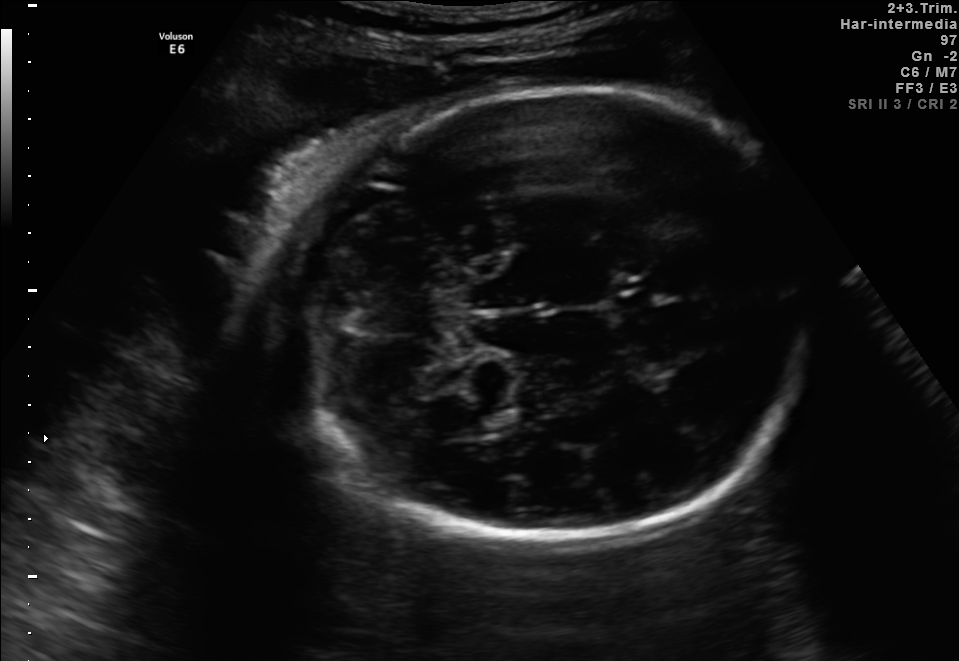
Fetal brain, trans-thalamic plane. Locate the fetal head and, if visible, the cavum septum pellucidum (CSP) and lateral ventricle (LV). Give bounding boxes as [x1,y1,x2,y2].

Head: [288,91,815,544]
Lateral ventricle: [461,405,521,442]